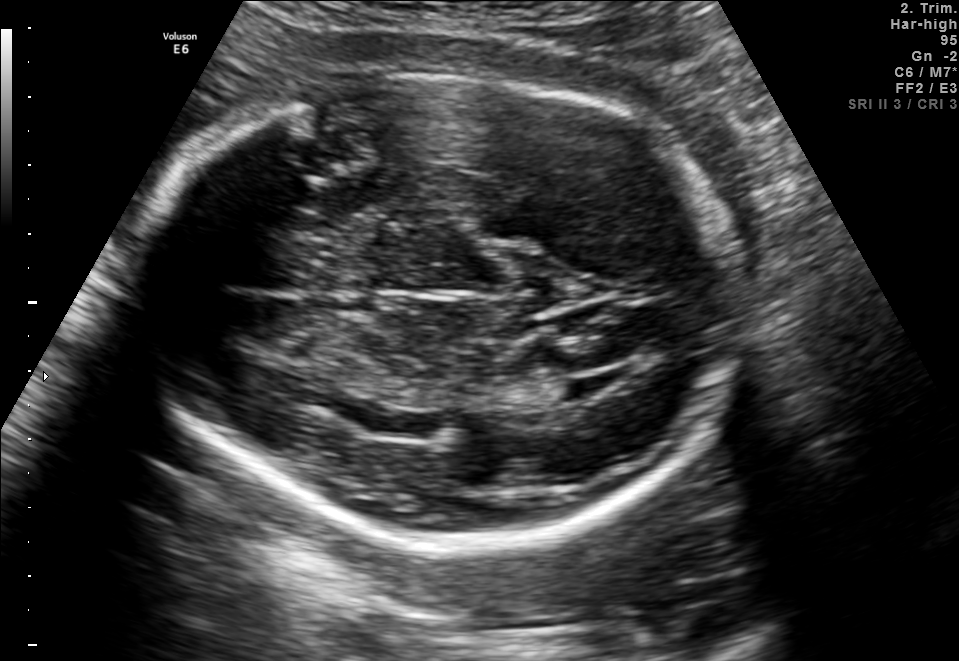
Fetal brain, trans-thalamic plane. Where is the fetal head?

Head bounding box: [138,78,739,541]